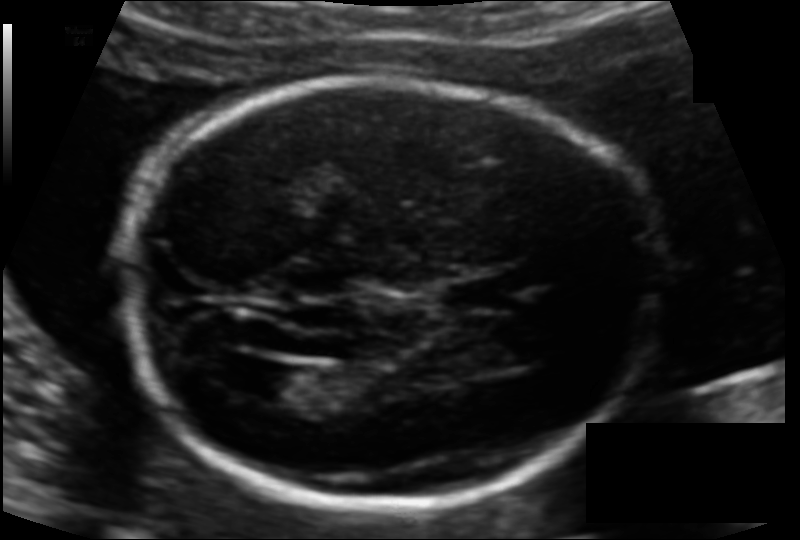
Fetal head ultrasound. Image width: 90.3 mm. Locate the lateral ventricle.

Lateral ventricle: [249,359,324,409]